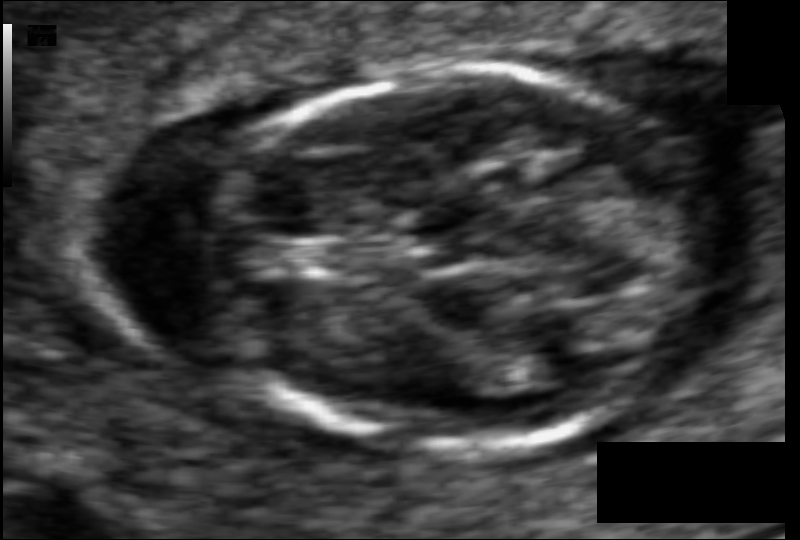
In this fetal head ultrasound, give the bounding box of the fetal head. Image width: 46.1 mm.

[211,68,711,451]